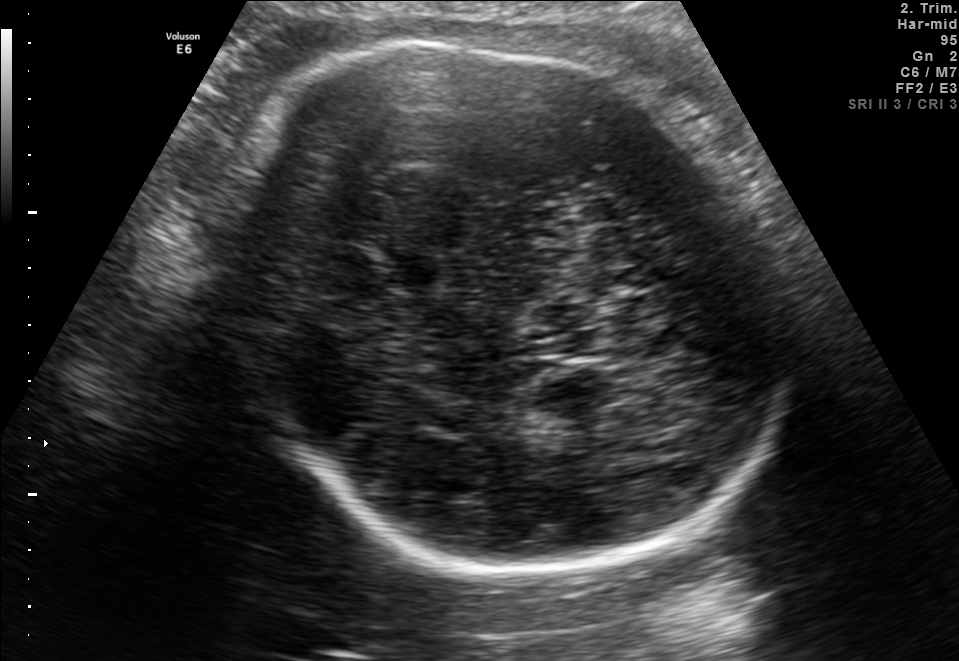
Fetal brain, trans-thalamic plane. Locate the fetal head.

Head: [219,31,778,576]